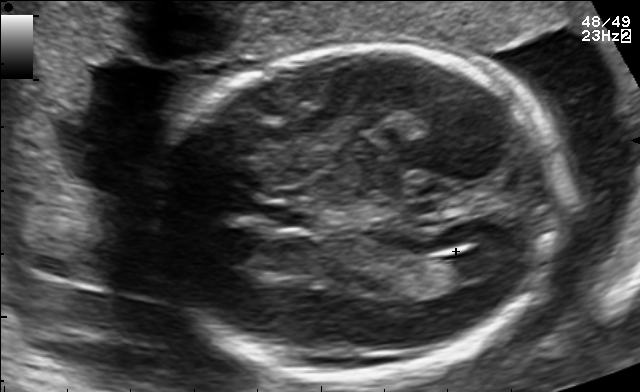
Fetal brain, trans-ventricular plane. Locate the fetal head and, if visible, the cavum septum pellucidum (CSP) and lateral ventricle (LV). Give bounding boxes as [x1,y1,x2,y2].

Head: [158,43,573,384]
CSP: [253,198,322,235]
Lateral ventricle: [437,241,510,287]